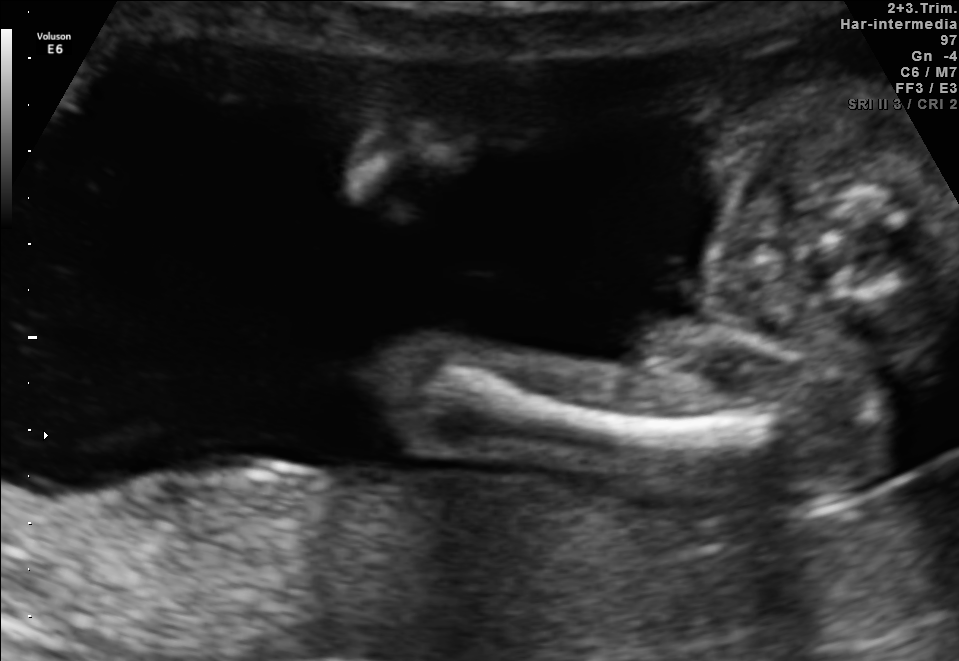
Which standard ultrasound plane is shown: fetal abdomen, fetal brain, fetal femur, fetal thorax, maternal cervix, or other? If it's fetal brain and one of the three standard brain planes (trans-thalamic, trans-cerebellum, trans-ventricular), name which.

Fetal femur